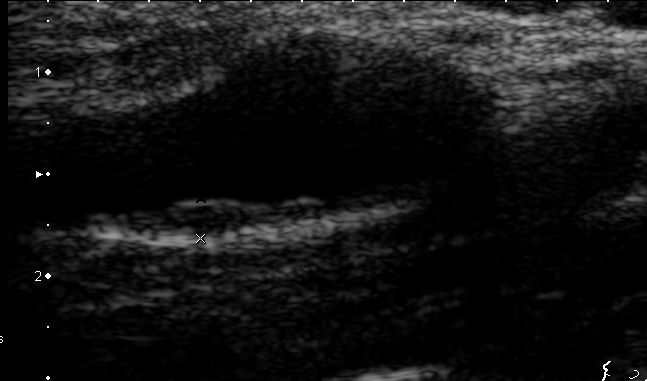
Classify this ultrasound image as one of these — fetal abdomen, fetal brain, fetal femur, fetal thorax, maternal cervix, or other. If it's fetal brain and one of the three standard brain planes (trans-thalamic, trans-cerebellum, trans-ventricular), name which.

Other